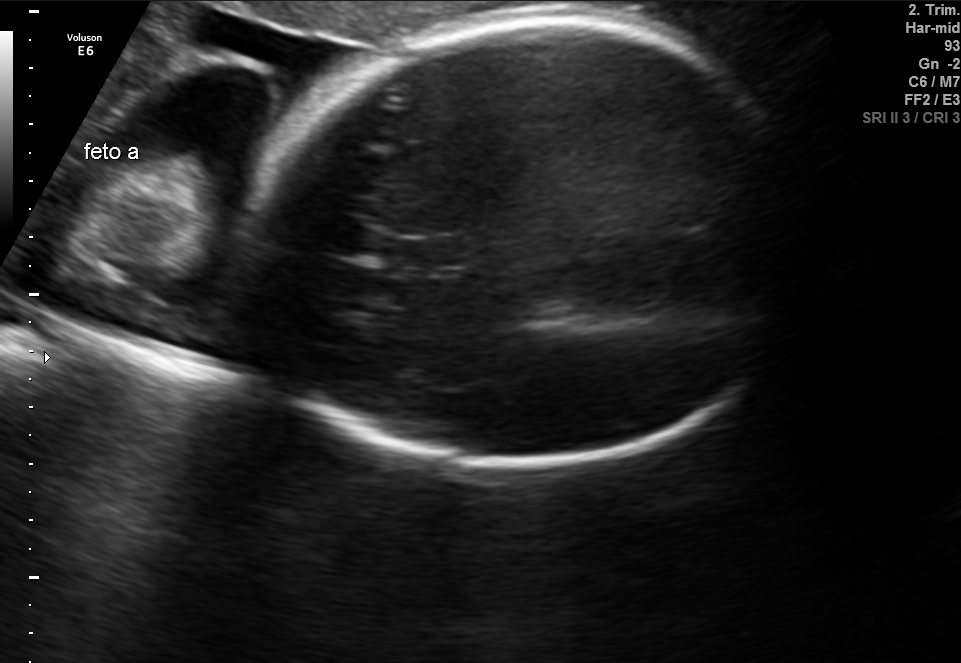
Which standard ultrasound plane is shown: fetal abdomen, fetal brain, fetal femur, fetal thorax, maternal cervix, or other? If it's fetal brain and one of the three standard brain planes (trans-thalamic, trans-cerebellum, trans-ventricular), name which.

Fetal brain